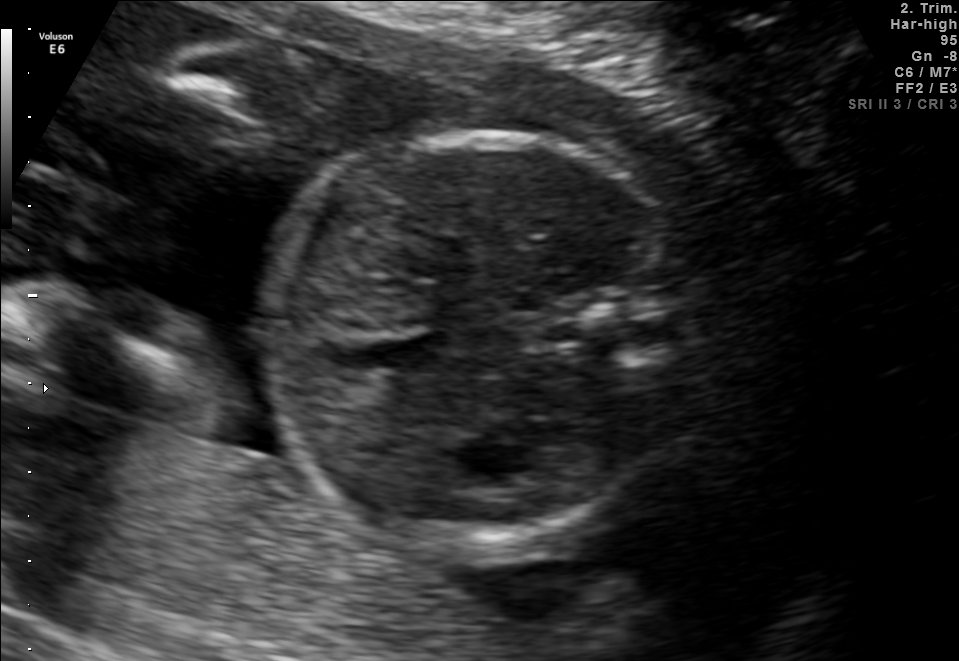
Identify the standard plane in this ultrasound image: fetal abdomen, fetal brain, fetal femur, fetal thorax, maternal cervix, or other. If it's fetal brain and one of the three standard brain planes (trans-thalamic, trans-cerebellum, trans-ventricular), name which.

Fetal abdomen